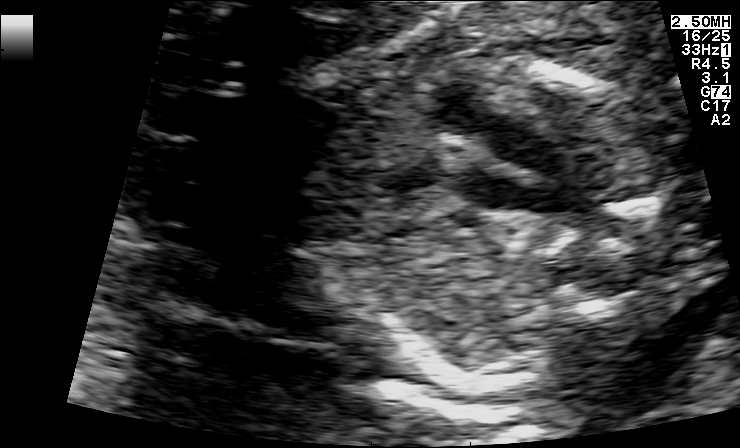
Which standard ultrasound plane is shown: fetal abdomen, fetal brain, fetal femur, fetal thorax, maternal cervix, or other? If it's fetal brain and one of the three standard brain planes (trans-thalamic, trans-cerebellum, trans-ventricular), name which.

Other